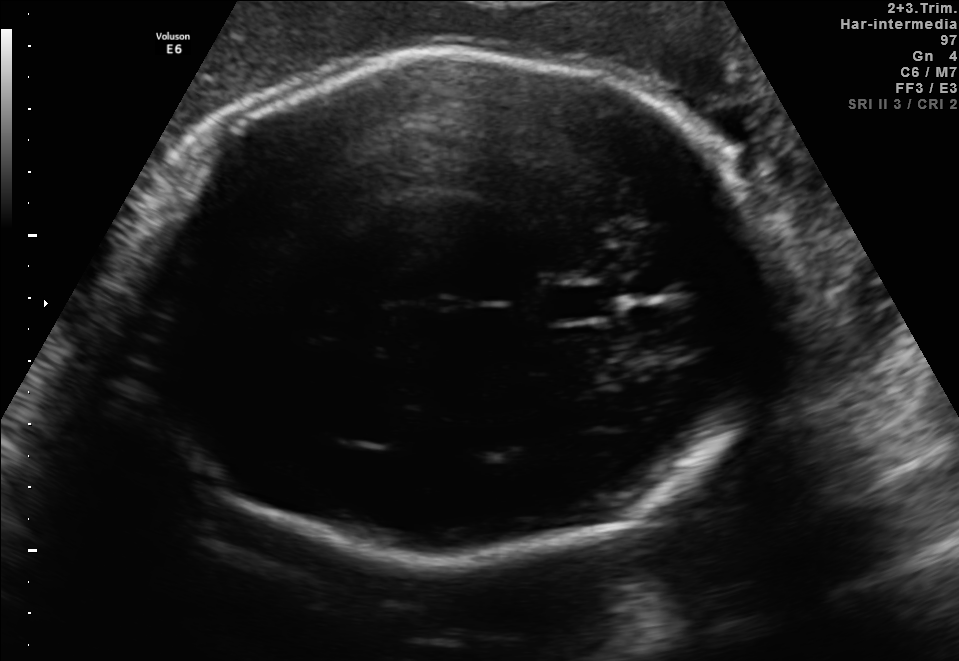
Fetal brain, trans-thalamic plane. Locate the cavum septum pellucidum.

CSP: [544,281,613,323]